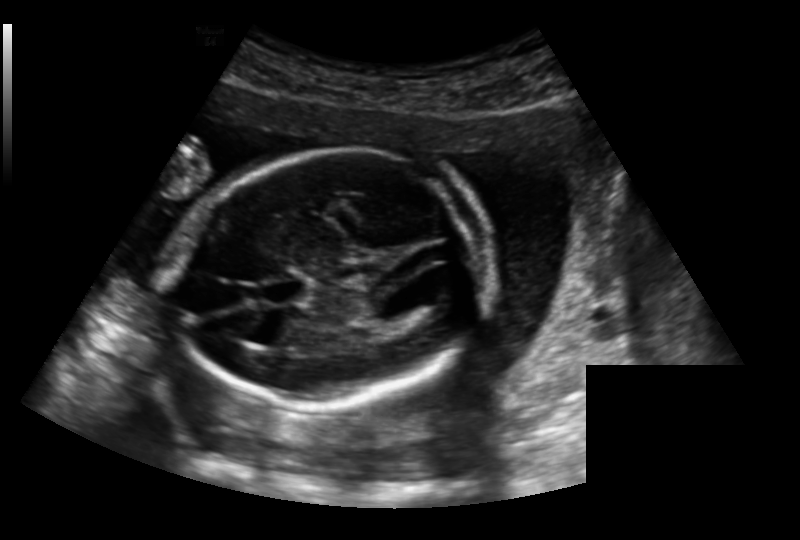
What is the fetal head circumference? Image width is 152.5 mm.

171.8 mm